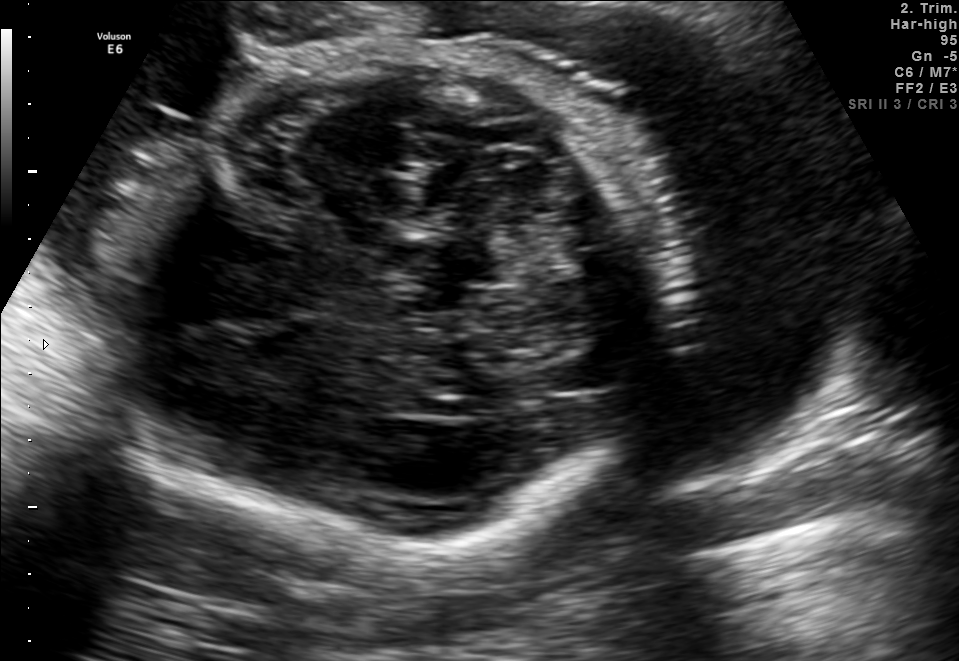
Fetal brain, trans-cerebellum plane. Where is the fetal head?

Head bounding box: [116,41,669,560]